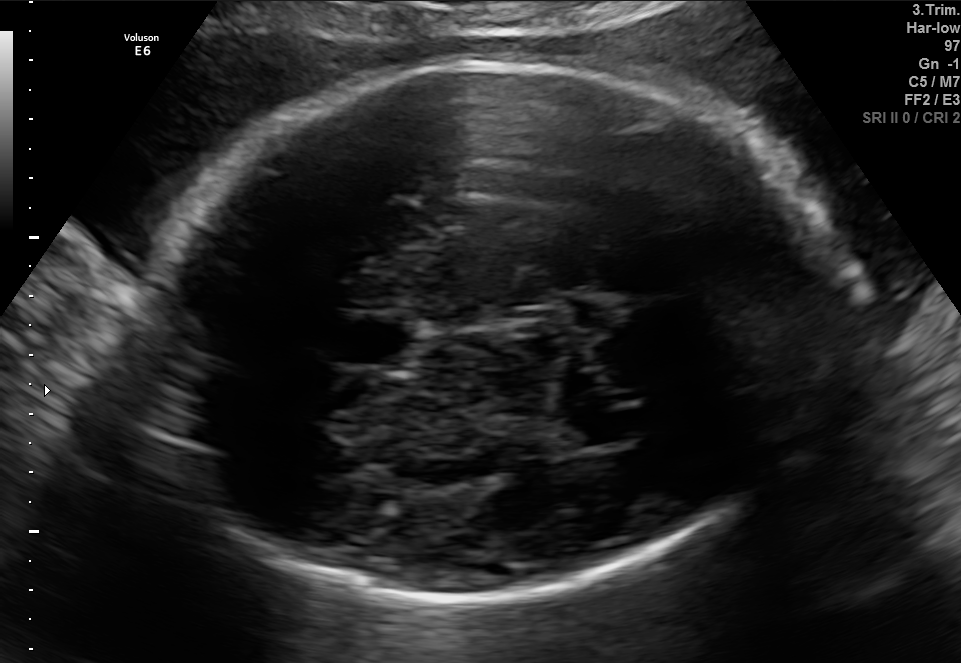
Fetal brain, trans-thalamic plane. Locate the fetal head and, if visible, the cavum septum pellucidum (CSP) and lateral ventricle (LV). Give bounding boxes as [x1,y1,x2,y2].

Head: [138,61,847,596]
CSP: [337,317,408,366]
Lateral ventricle: [562,406,644,449]